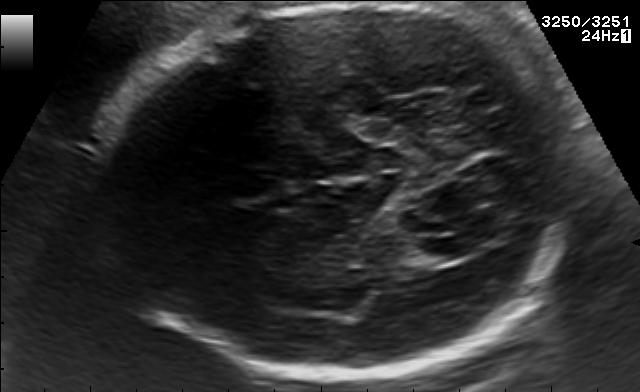
In this fetal brain, trans-thalamic plane, give bounding boxes for the head outline, cavum septum pellucidum (CSP), and lateral ventricle (LV), where visible.

Head: [109,3,573,381]
Lateral ventricle: [405,226,481,274]